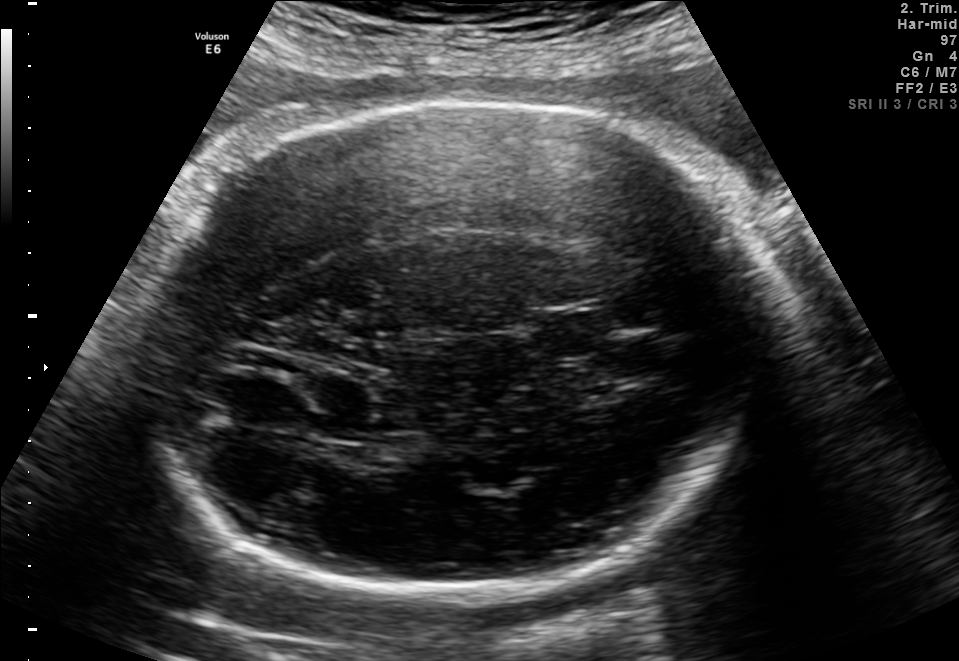
Fetal brain, trans-thalamic plane. Where is the cavum septum pellucidum?

CSP bounding box: [533,309,610,359]